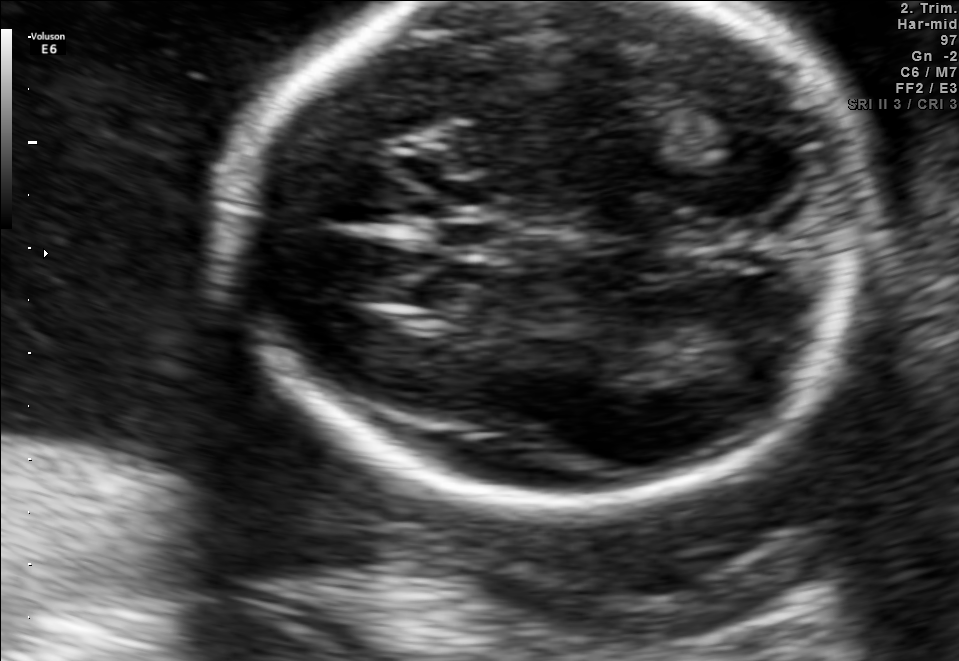
Fetal brain, trans-thalamic plane. Where is the cavum septum pellucidum?

CSP bounding box: [436,221,504,252]